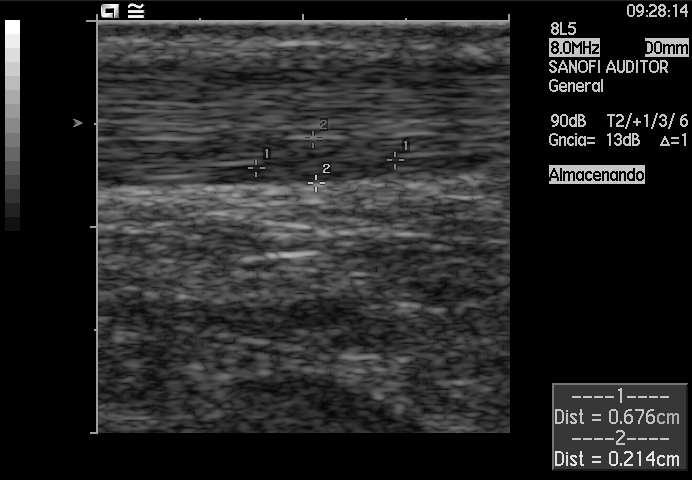
Identify the standard plane in this ultrasound image: fetal abdomen, fetal brain, fetal femur, fetal thorax, maternal cervix, or other. If it's fetal brain and one of the three standard brain planes (trans-thalamic, trans-cerebellum, trans-ventricular), name which.

Other